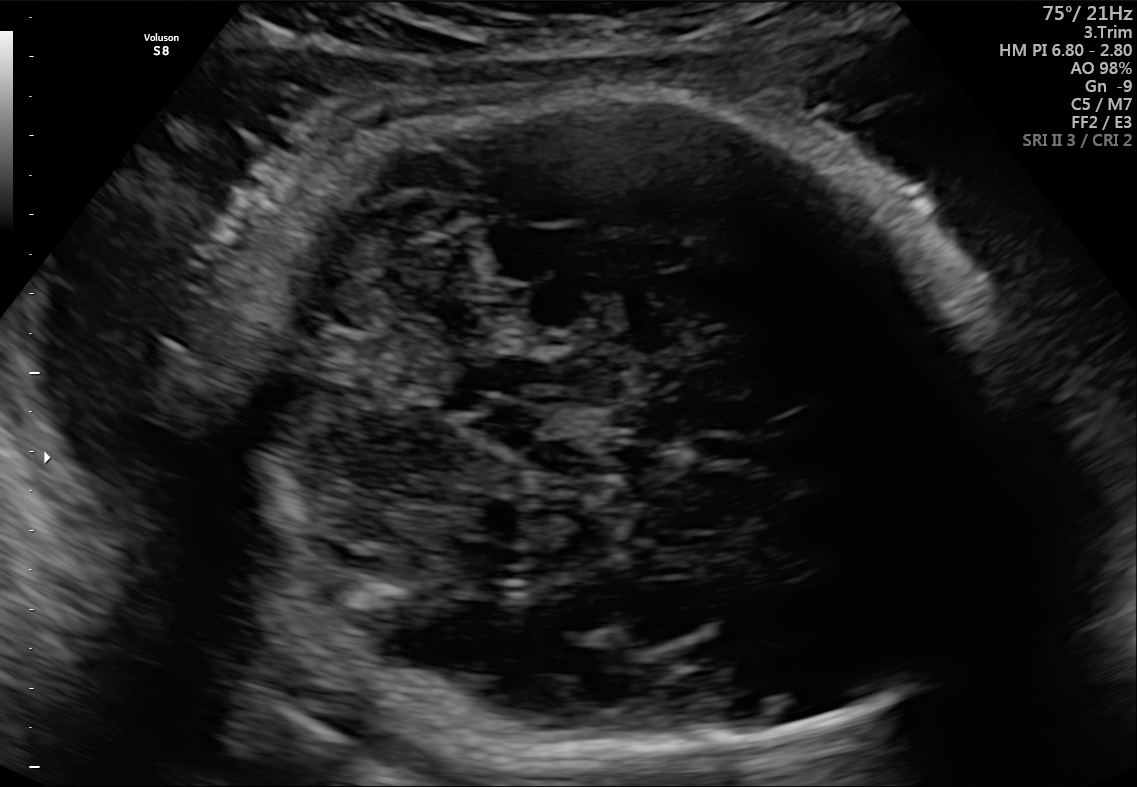
Fetal brain, trans-cerebellum plane. Where is the fetal head?

Head bounding box: [199,85,1014,762]